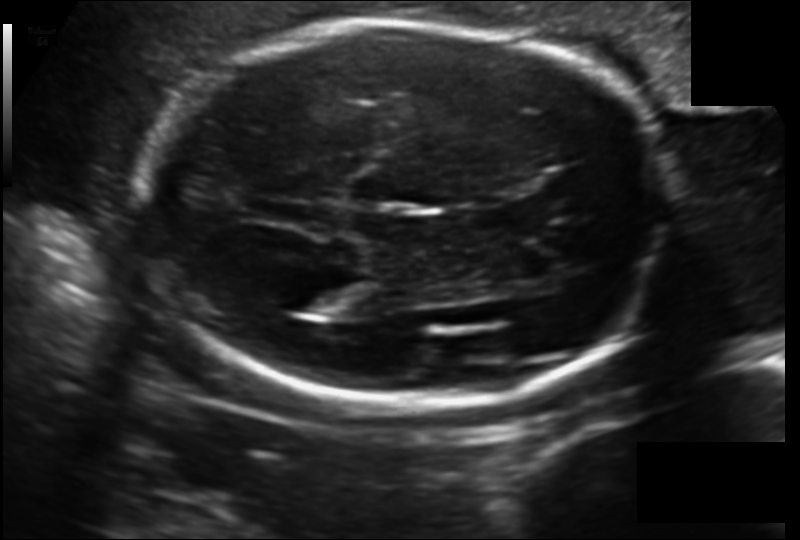
Measure the fetal head circumference shown in this ultrasound image. Image width: 121.4 mm.

Head circumference: 223.5 mm.